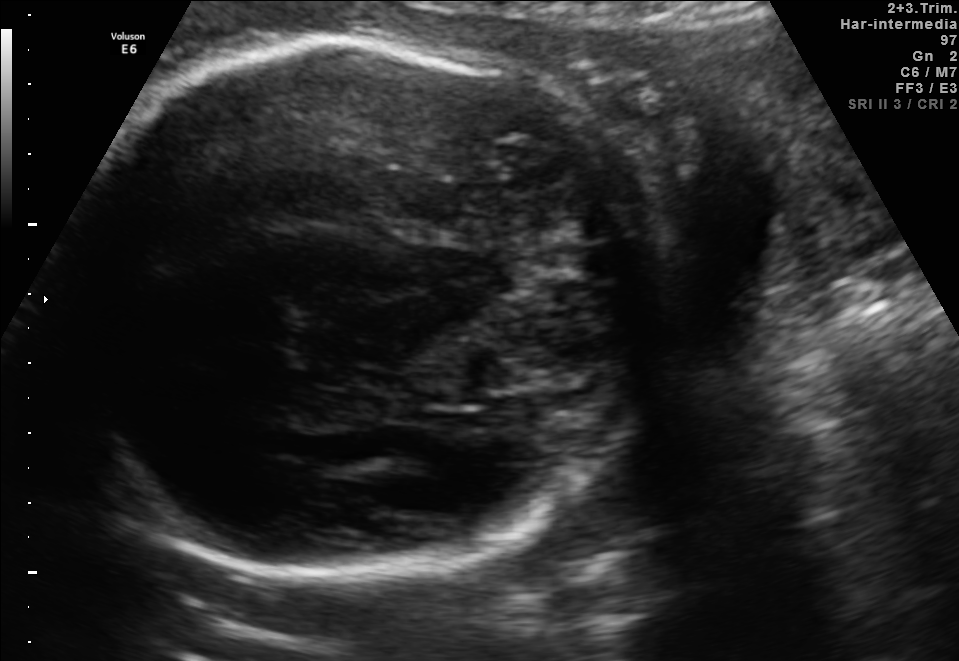
Which standard ultrasound plane is shown: fetal abdomen, fetal brain, fetal femur, fetal thorax, maternal cervix, or other? If it's fetal brain and one of the three standard brain planes (trans-thalamic, trans-cerebellum, trans-ventricular), name which.

Fetal brain (trans-thalamic plane)